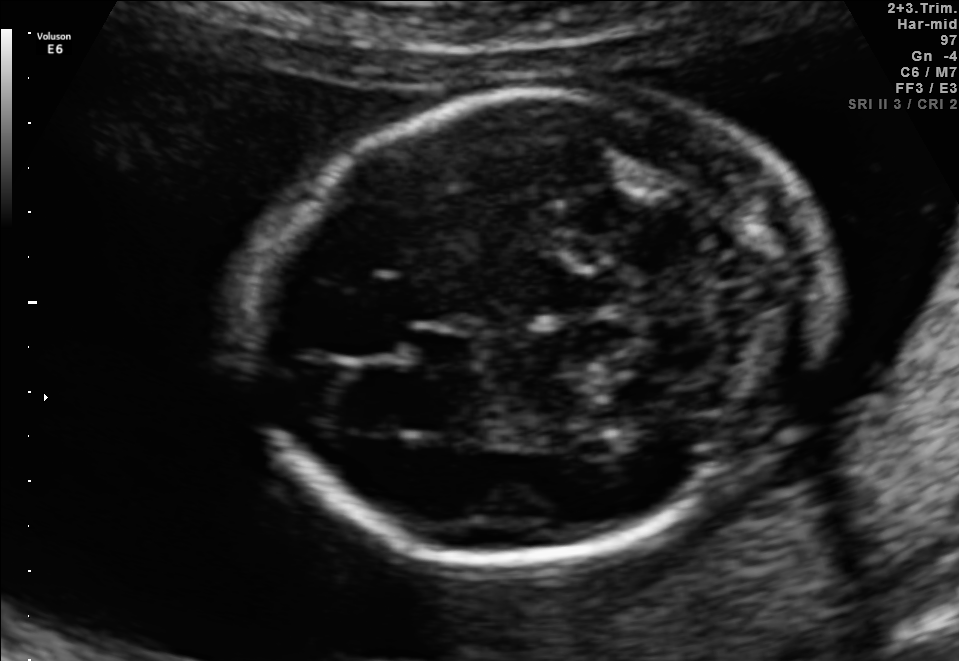
In this fetal brain, trans-cerebellum plane, give the bounding box of the cavum septum pellucidum.

[411,323,476,369]